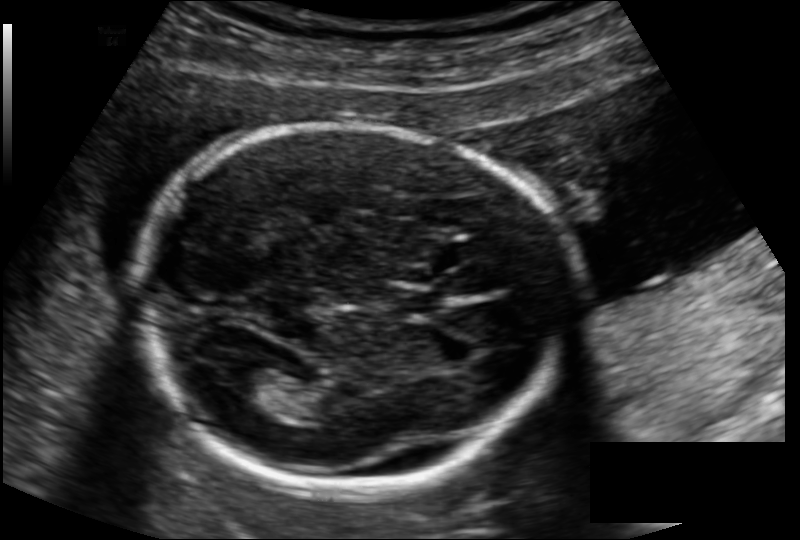
Fetal head ultrasound. Image width: 107.6 mm. Locate the cavum septum pellucidum.

CSP: [385,284,441,316]